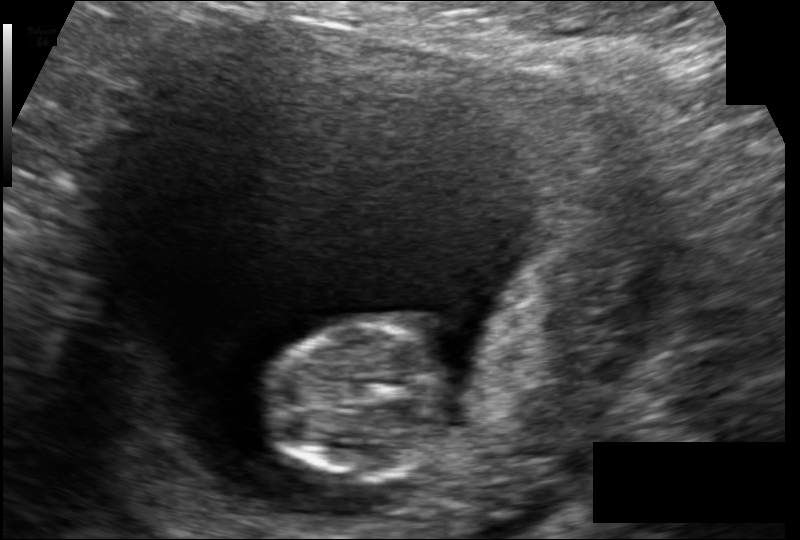
Fetal head ultrasound. Image width: 93.6 mm. Give [x1,y1,x2,y2] bounding boxes for each visible structure among: fetal head, CSP, LV.

Head: [263,323,449,482]